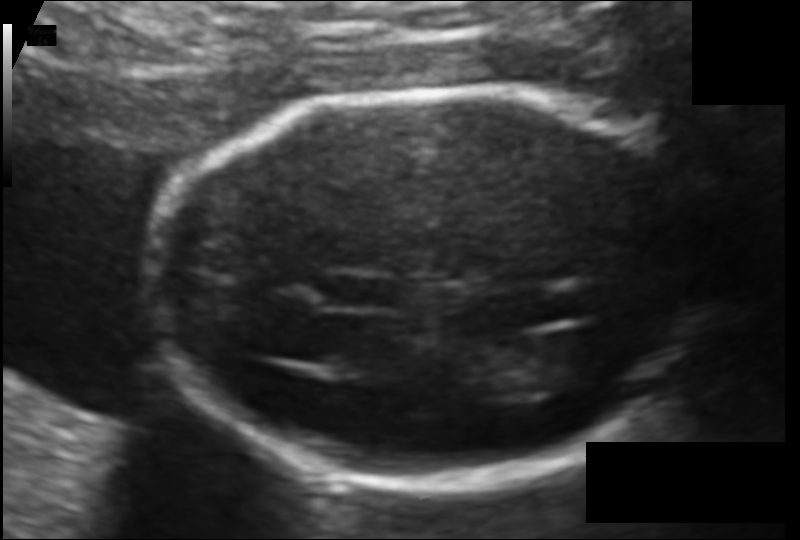
In this fetal head ultrasound, give the bounding box of the fetal head. Image width: 82.4 mm.

[157,92,685,482]